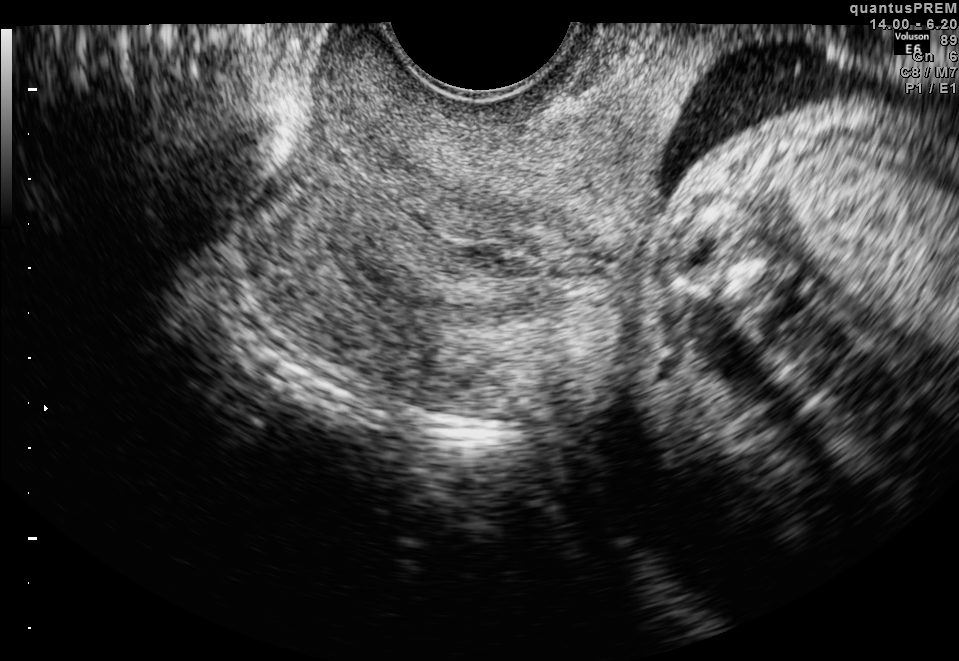
Classify this ultrasound image as one of these — fetal abdomen, fetal brain, fetal femur, fetal thorax, maternal cervix, or other. If it's fetal brain and one of the three standard brain planes (trans-thalamic, trans-cerebellum, trans-ventricular), name which.

Maternal cervix